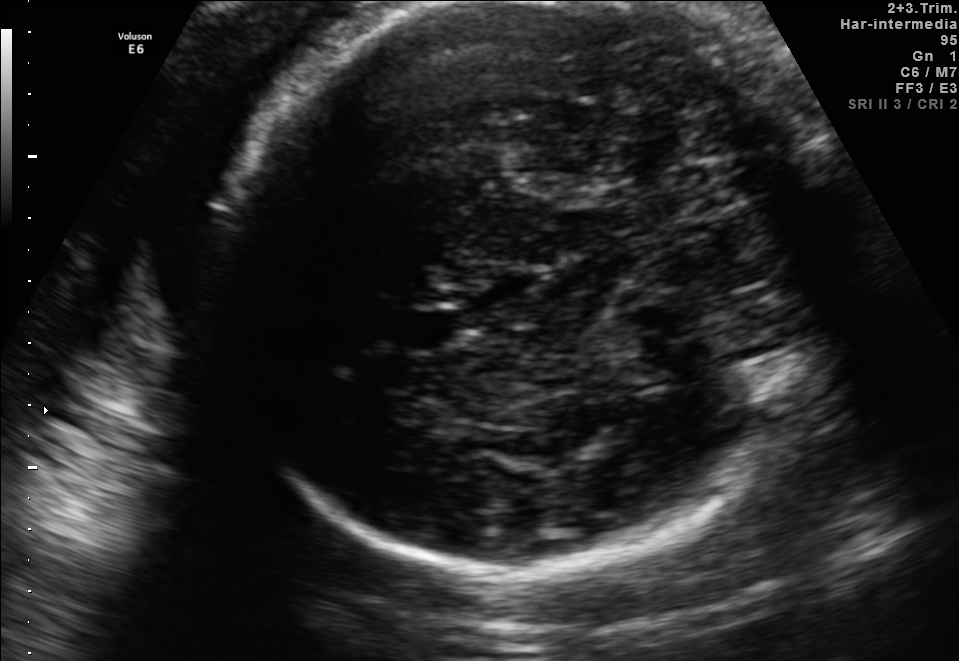
In this fetal brain, trans-thalamic plane, give bounding boxes for the head outline, cavum septum pellucidum (CSP), and lateral ventricle (LV), where visible.

Head: [214,4,845,561]
CSP: [398,307,455,352]